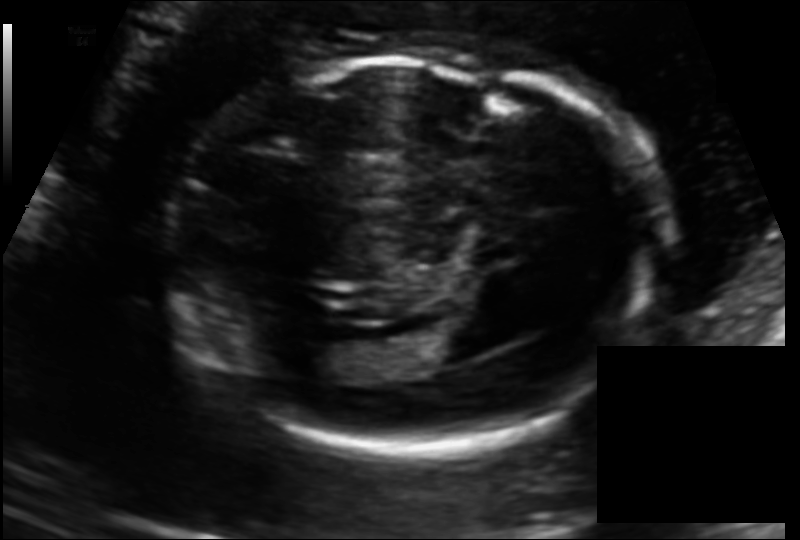
In this fetal head ultrasound, give the bounding box of the fetal head. Image width: 100.0 mm.

[169,60,653,450]